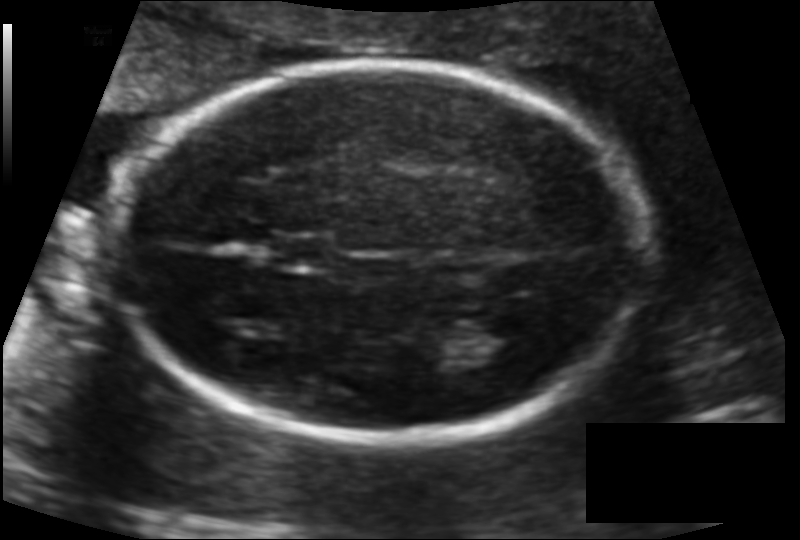
From this fetal ultrasound, estimate the head circumference (image width 91.7 mm).

Head circumference: 167.2 mm.